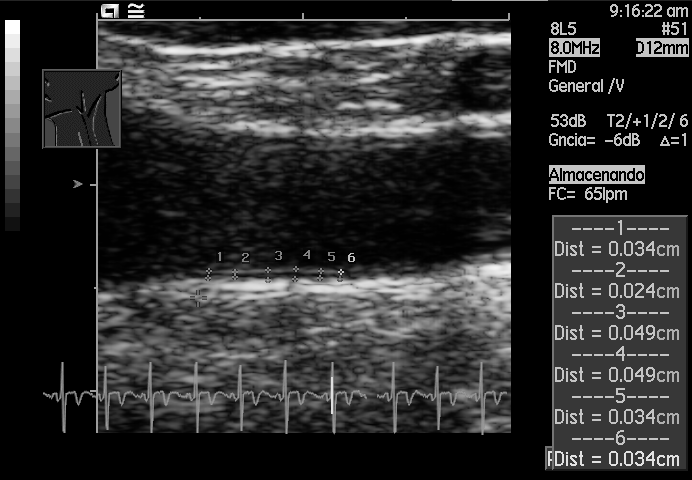
Which standard ultrasound plane is shown: fetal abdomen, fetal brain, fetal femur, fetal thorax, maternal cervix, or other? If it's fetal brain and one of the three standard brain planes (trans-thalamic, trans-cerebellum, trans-ventricular), name which.

Other